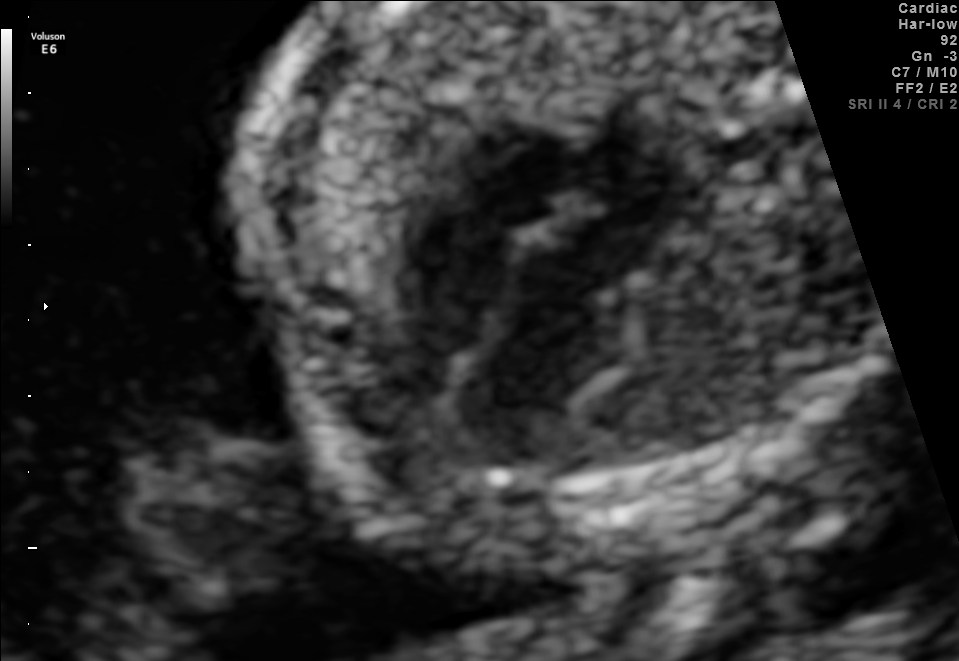
Classify this ultrasound image as one of these — fetal abdomen, fetal brain, fetal femur, fetal thorax, maternal cervix, or other. If it's fetal brain and one of the three standard brain planes (trans-thalamic, trans-cerebellum, trans-ventricular), name which.

Fetal thorax